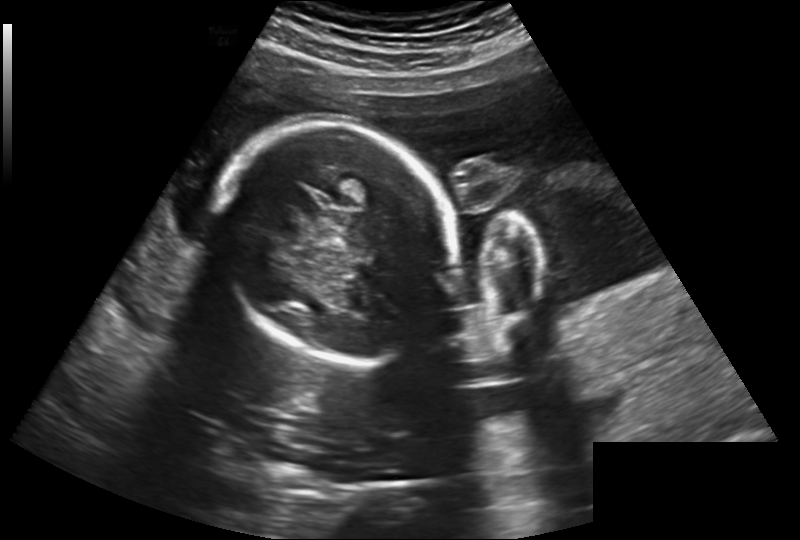
In this fetal head ultrasound, give bounding boxes for the head outline, cavum septum pellucidum (CSP), and lateral ventricle (LV), where visible. Image width: 208.4 mm.

Head: [224,121,450,362]